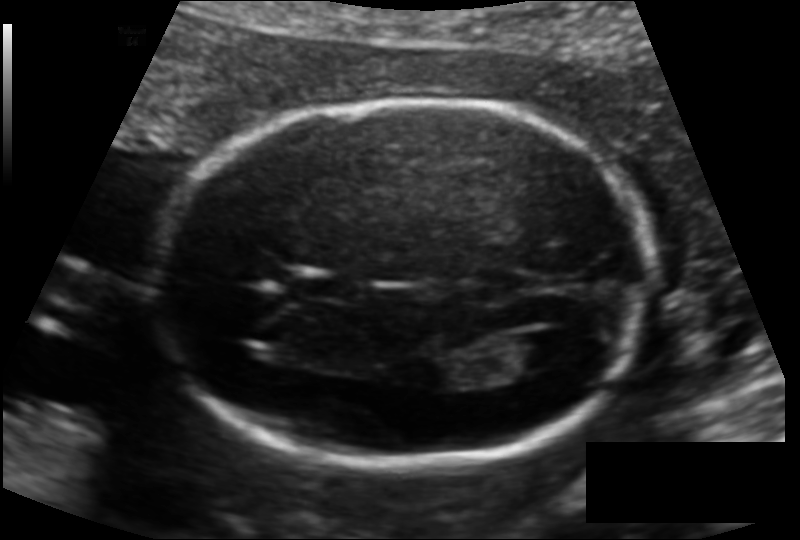
In this fetal head ultrasound, give bounding boxes for the head outline, cavum septum pellucidum (CSP), and lateral ventricle (LV), where visible. Image width: 102.6 mm.

Head: [155,99,650,466]
CSP: [296,271,360,301]
Lateral ventricle: [500,326,576,374]